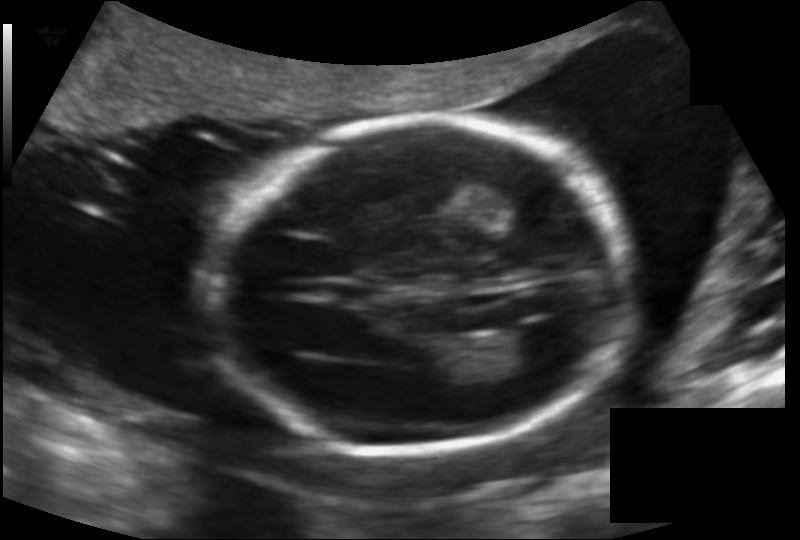
Fetal head ultrasound. Image width: 113.7 mm. Locate the fetal head.

Head: [204,119,634,449]